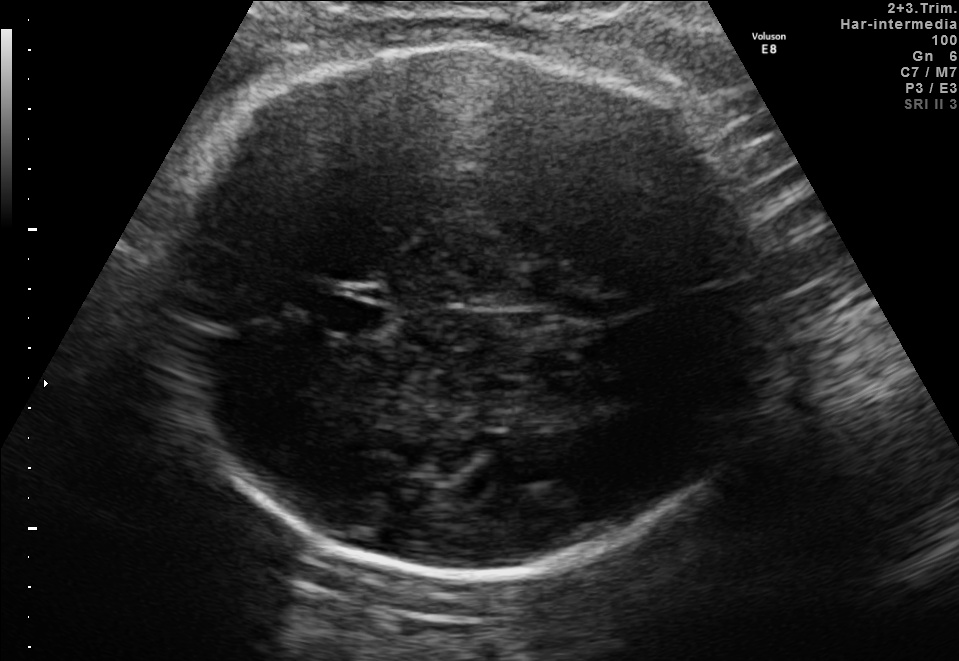
In this fetal brain, trans-thalamic plane, give bounding boxes for the head outline, cavum septum pellucidum (CSP), and lateral ventricle (LV), where visible.

Head: [157,44,770,573]
CSP: [322,292,384,340]